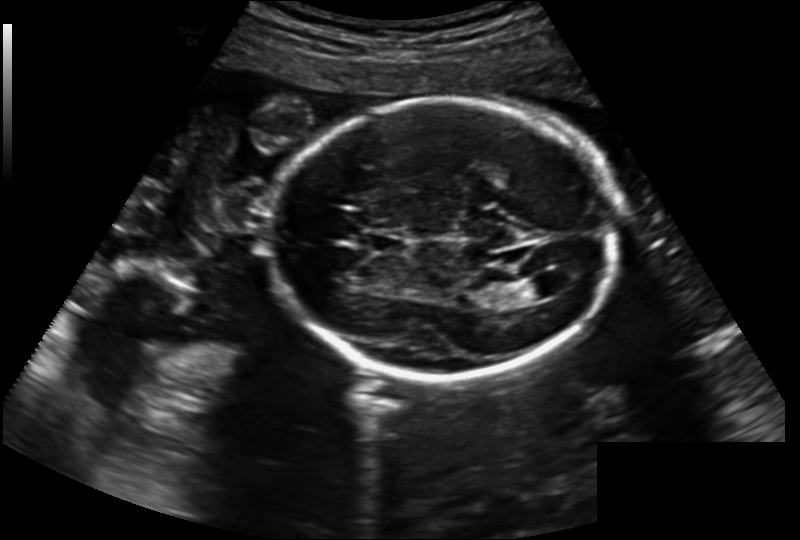
In this fetal head ultrasound, give the bounding box of the lateral ventricle. Image width: 161.7 mm.

[519,272,561,304]